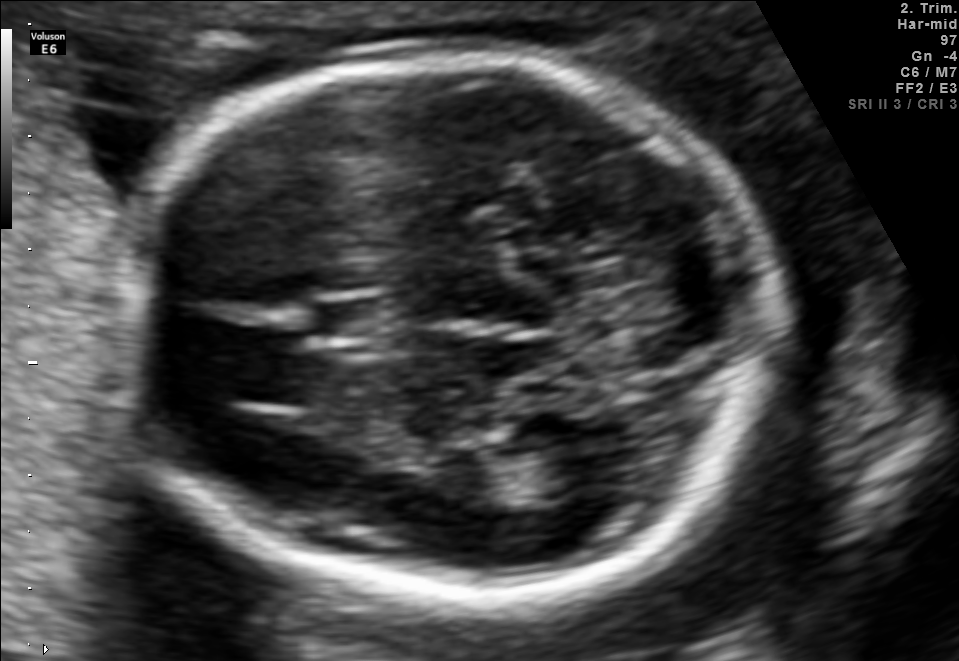
In this fetal brain, trans-thalamic plane, give the bounding box of the cavum septum pellucidum.

[311,297,400,341]